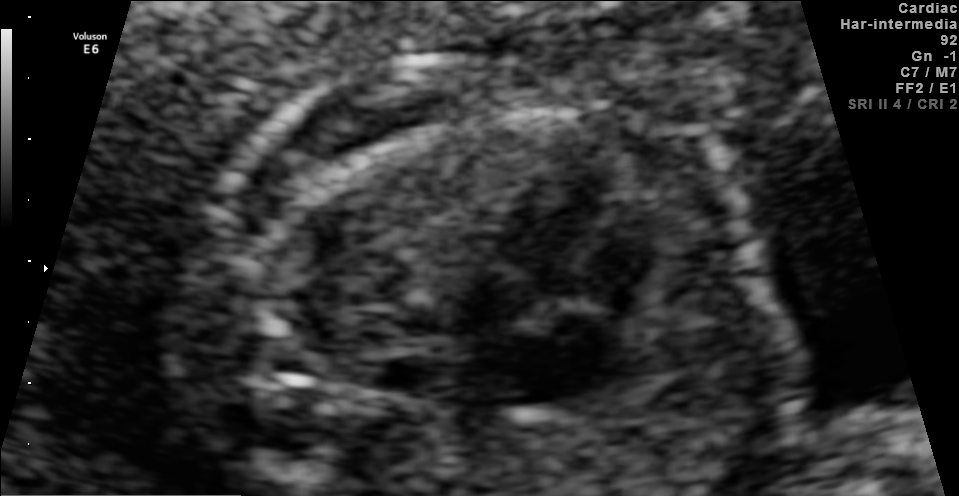
This is a 2D ultrasound frame. Does it show fetal abdomen, fetal brain, fetal femur, fetal thorax, maternal cervix, or other? If it's fetal brain and one of the three standard brain planes (trans-thalamic, trans-cerebellum, trans-ventricular), name which.

Fetal thorax